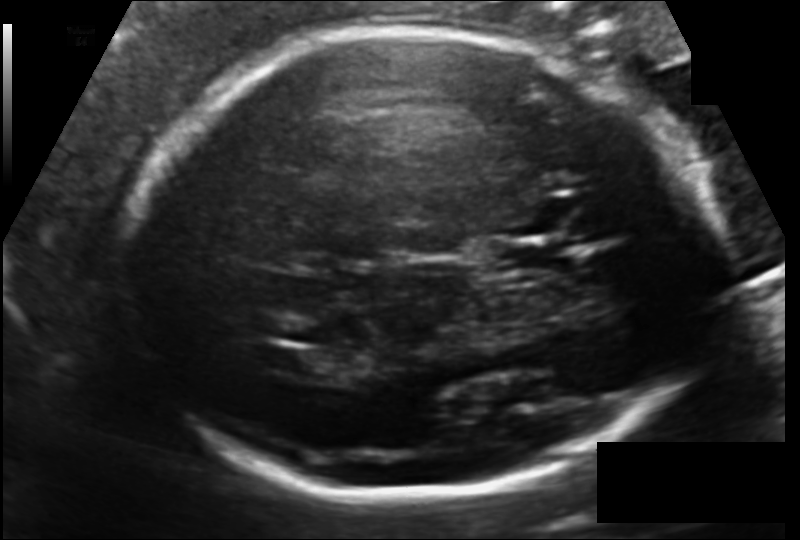
In this fetal head ultrasound, give the bounding box of the cavum septum pellucidum. Image width: 106.4 mm.

[485,234,572,276]